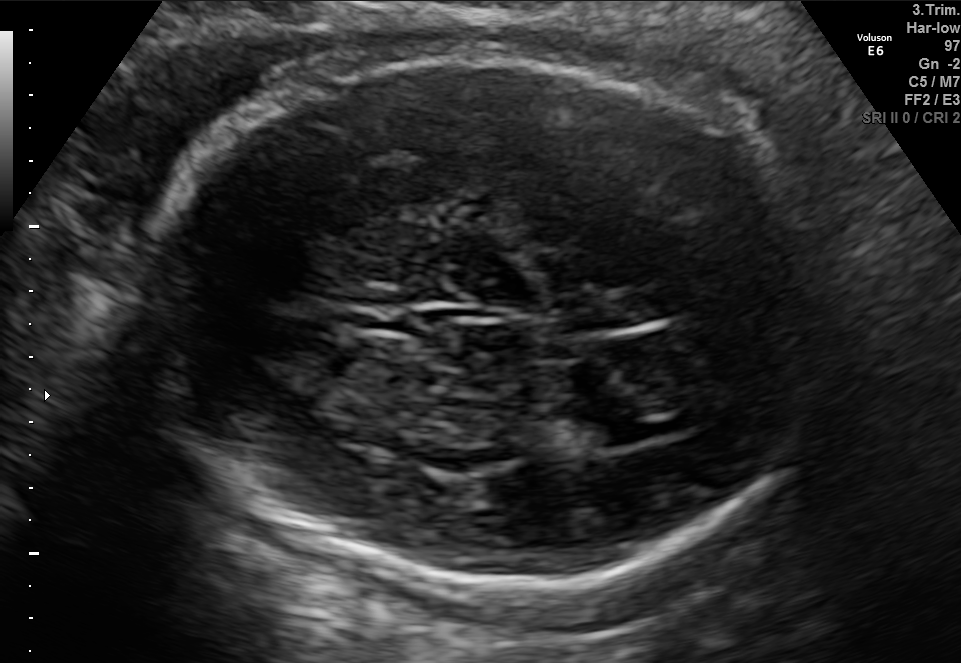
In this fetal brain, trans-ventricular plane, give the bounding box of the cavum septum pellucidum.

[342,295,421,337]